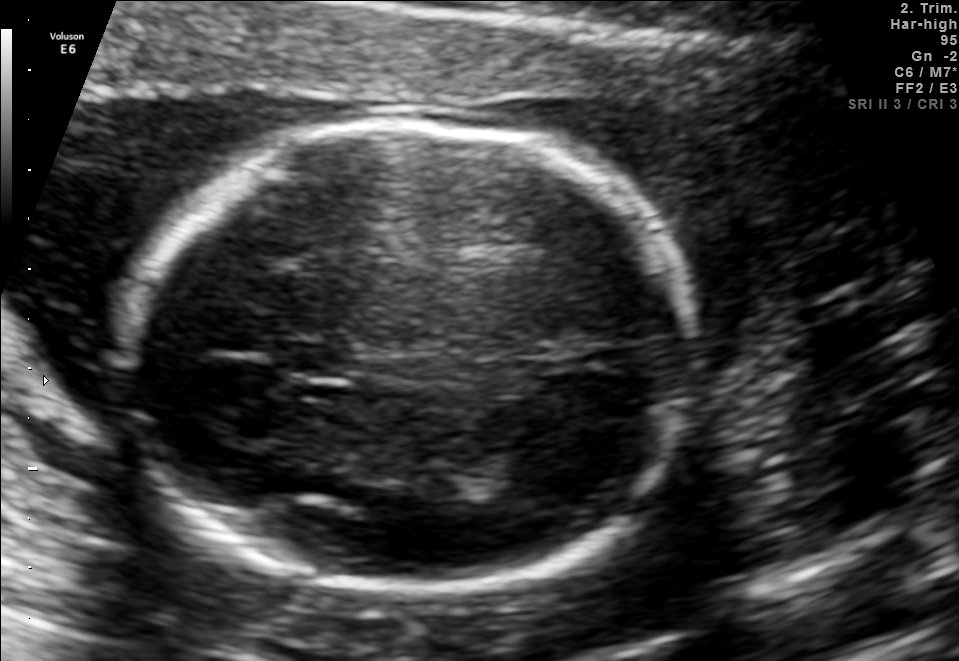
Fetal brain, trans-thalamic plane. Where is the cavum septum pellucidum?

CSP bounding box: [274,340,346,377]